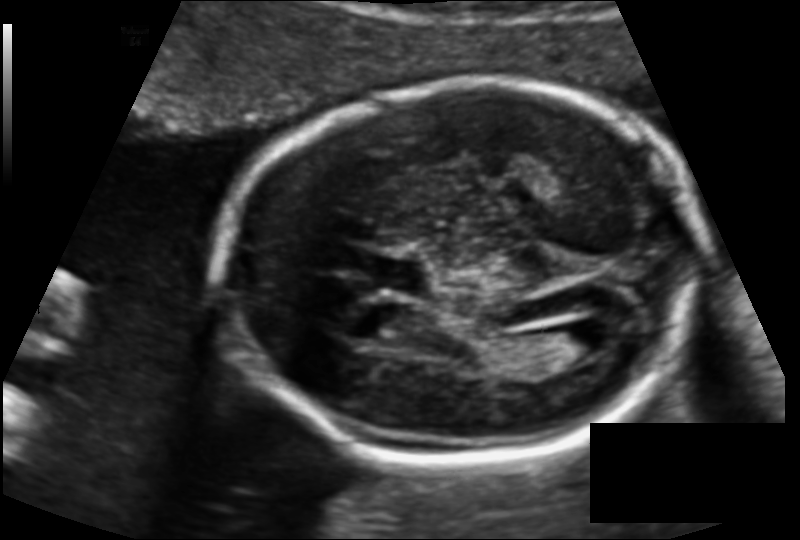
In this fetal head ultrasound, give the bounding box of the fetal head. Image width: 99.5 mm.

[219,86,700,462]